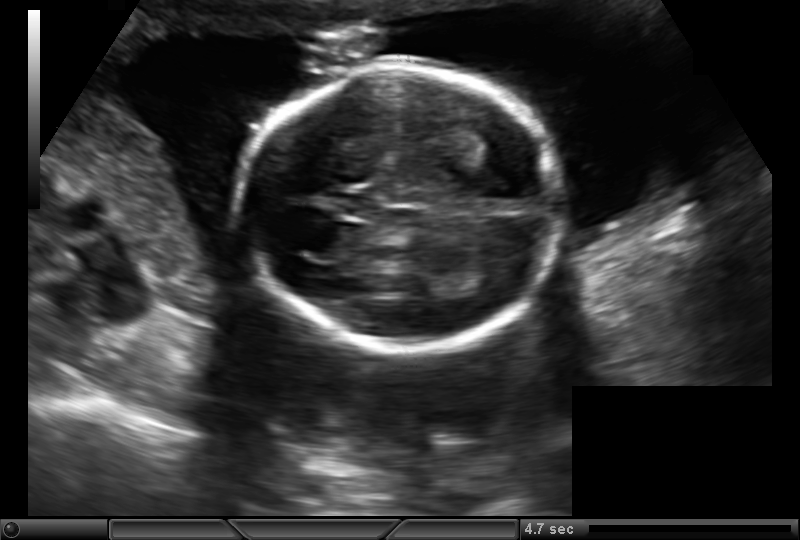
In this fetal head ultrasound, give bounding boxes for the head outline, cavum septum pellucidum (CSP), and lateral ventricle (LV), where visible. Image width: 129.0 mm.

Head: [241,65,557,350]